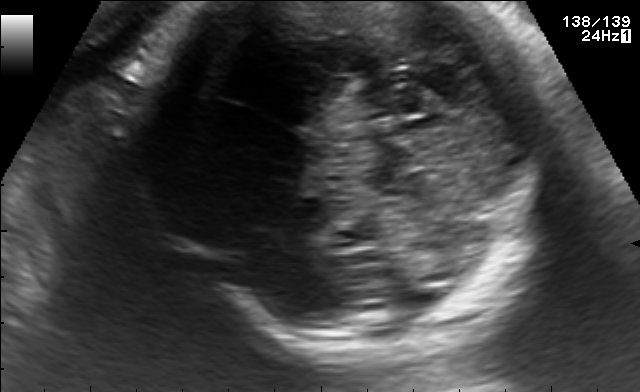
Identify the standard plane in this ultrasound image: fetal abdomen, fetal brain, fetal femur, fetal thorax, maternal cervix, or other. If it's fetal brain and one of the three standard brain planes (trans-thalamic, trans-cerebellum, trans-ventricular), name which.

Fetal brain (trans-cerebellum plane)